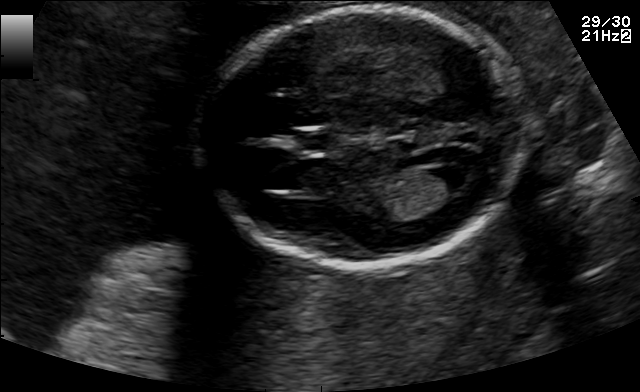
Fetal brain, trans-ventricular plane. Locate the cavum septum pellucidum.

CSP: [296,131,329,149]